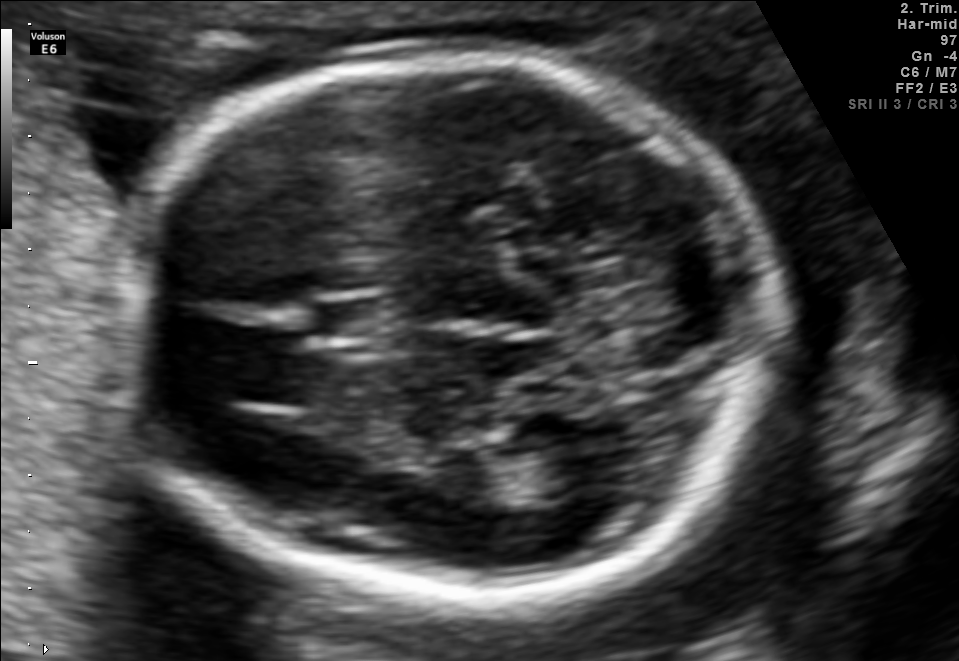
In this fetal brain, trans-thalamic plane, give the bounding box of the lateral ventricle.

[480,433,609,511]